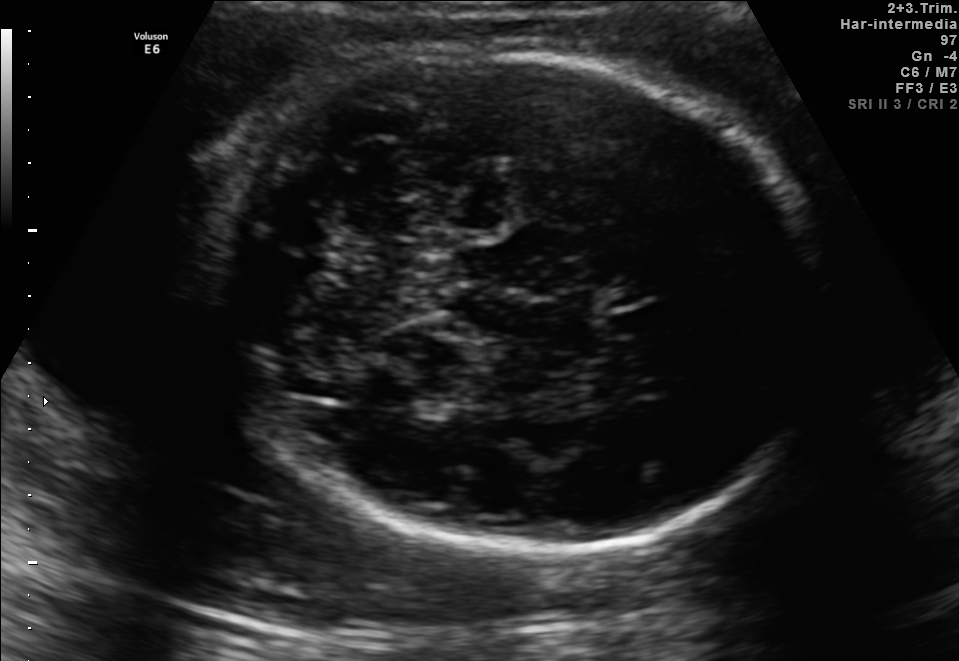
This is a 2D ultrasound frame. Does it show fetal abdomen, fetal brain, fetal femur, fetal thorax, maternal cervix, or other? If it's fetal brain and one of the three standard brain planes (trans-thalamic, trans-cerebellum, trans-ventricular), name which.

Fetal brain (trans-cerebellum plane)